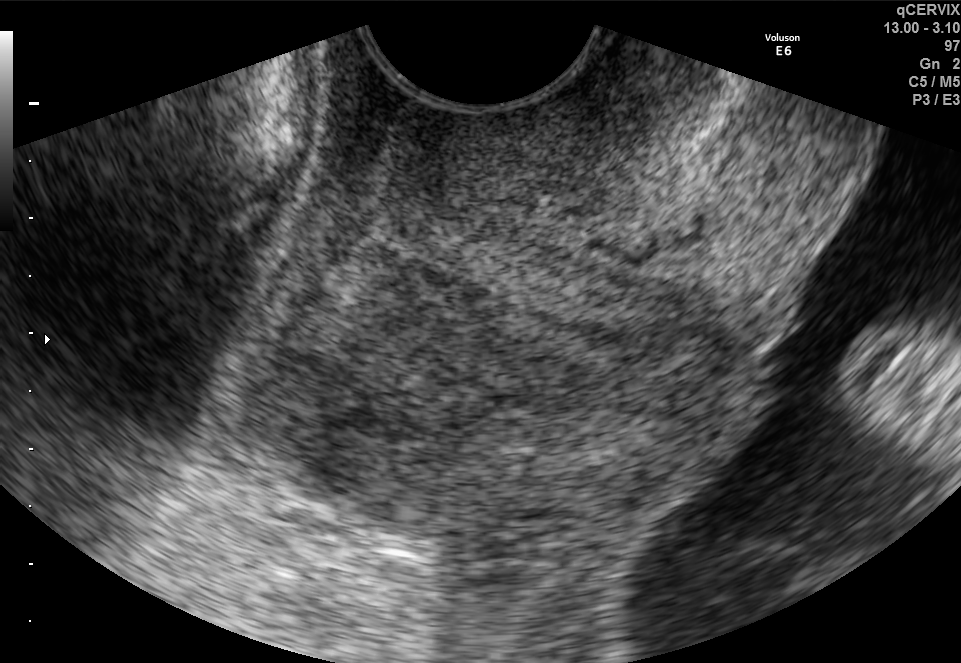
Which standard ultrasound plane is shown: fetal abdomen, fetal brain, fetal femur, fetal thorax, maternal cervix, or other? If it's fetal brain and one of the three standard brain planes (trans-thalamic, trans-cerebellum, trans-ventricular), name which.

Maternal cervix